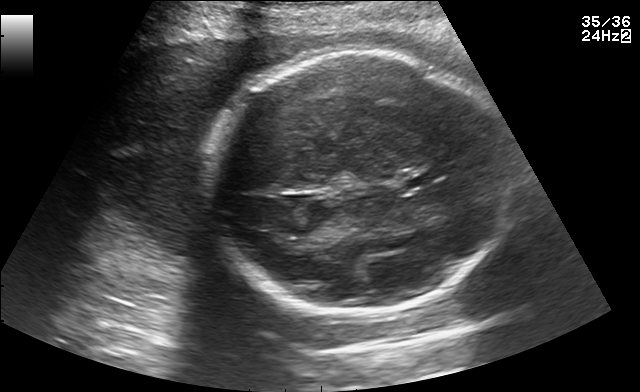
Fetal brain, trans-thalamic plane. Where is the fetal head?

Head bounding box: [206,49,509,312]